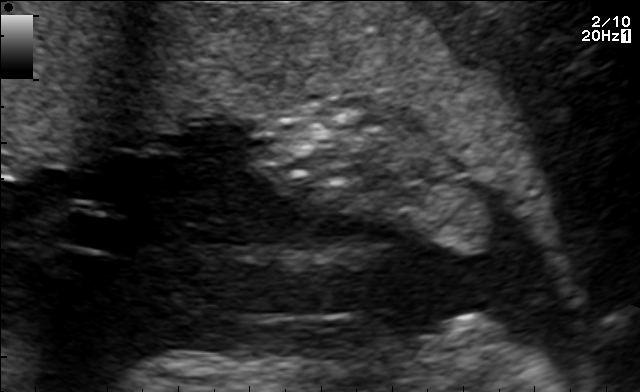
This is a 2D ultrasound frame. Does it show fetal abdomen, fetal brain, fetal femur, fetal thorax, maternal cervix, or other? If it's fetal brain and one of the three standard brain planes (trans-thalamic, trans-cerebellum, trans-ventricular), name which.

Other